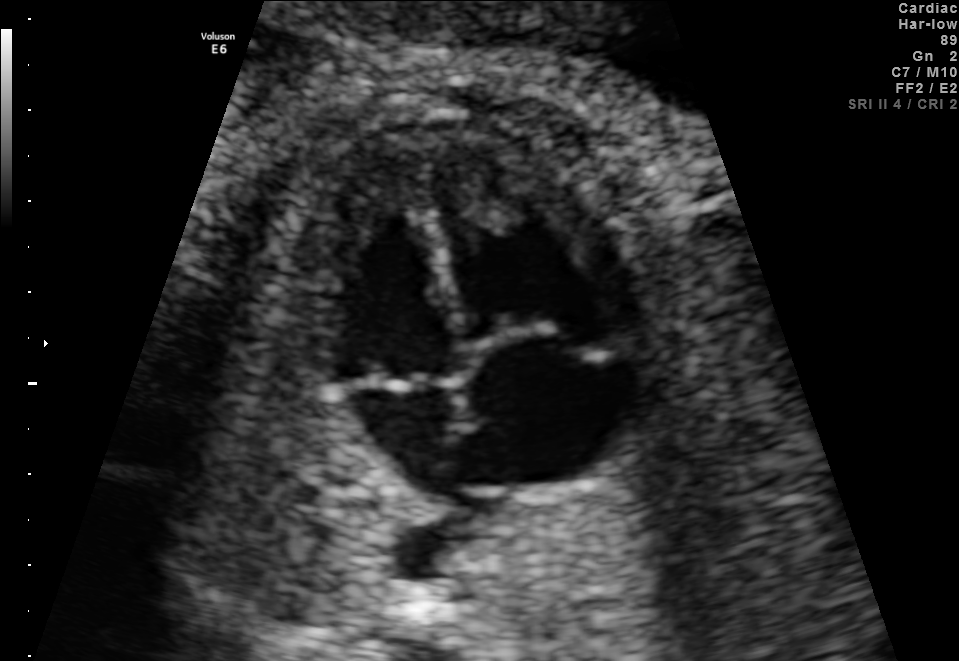
Identify the standard plane in this ultrasound image: fetal abdomen, fetal brain, fetal femur, fetal thorax, maternal cervix, or other. If it's fetal brain and one of the three standard brain planes (trans-thalamic, trans-cerebellum, trans-ventricular), name which.

Fetal thorax